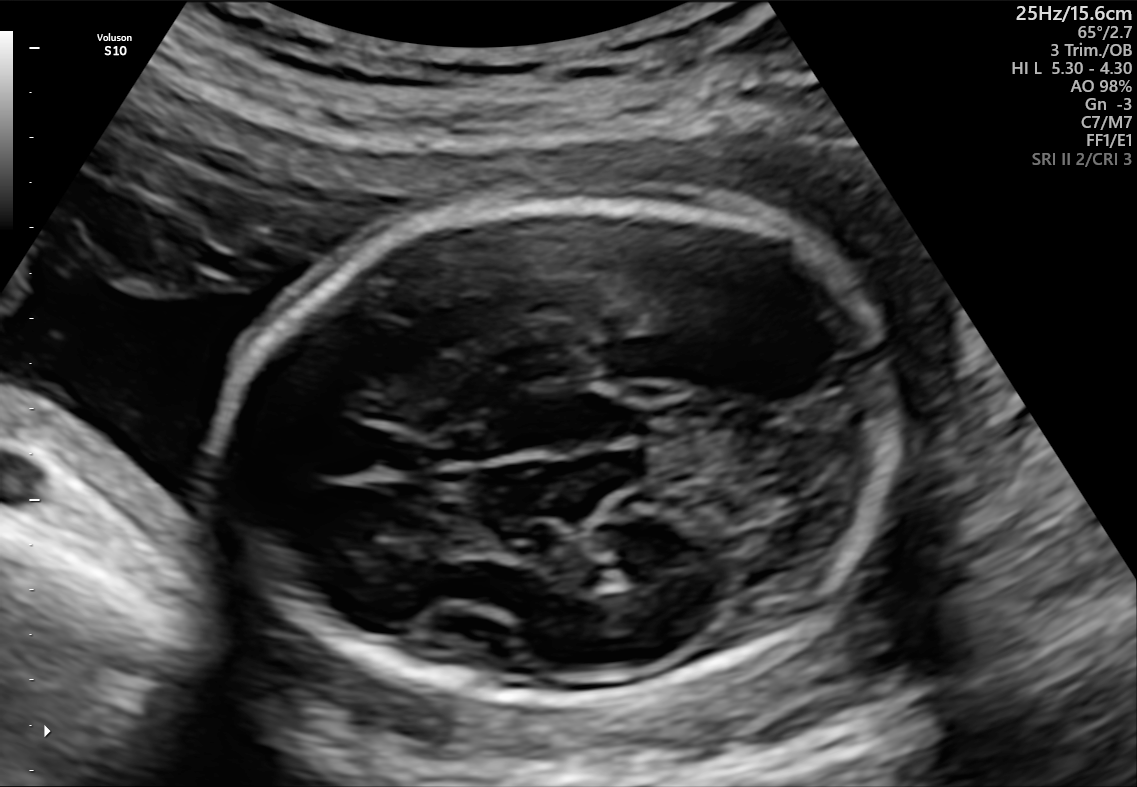
Fetal brain, trans-thalamic plane. Give [x1,y1,x2,y2] bounding boxes for each visible structure among: fetal head, CSP, LV.

Head: [225,195,898,708]